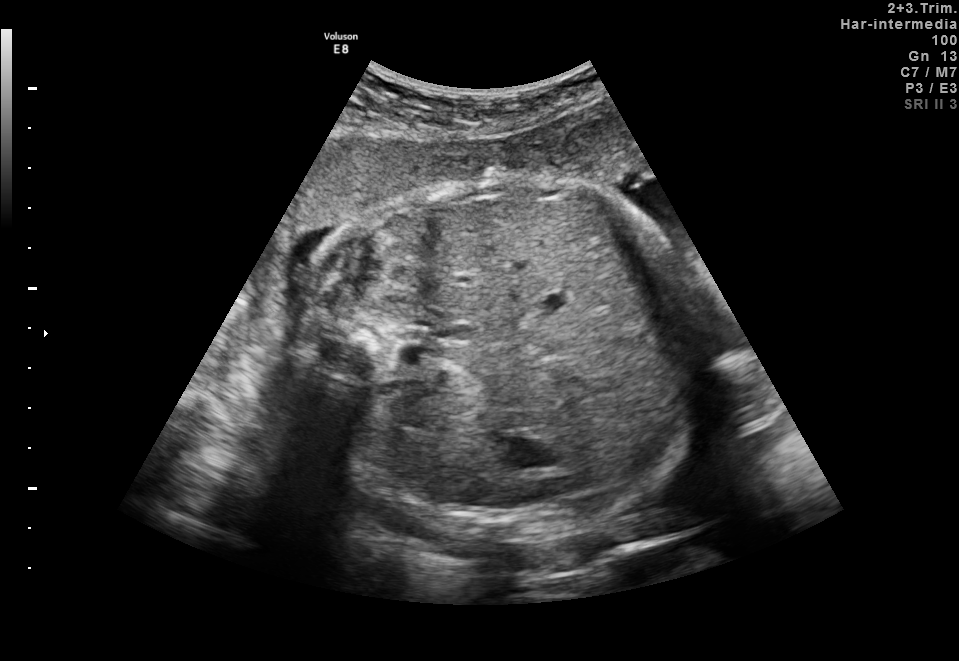
Which standard ultrasound plane is shown: fetal abdomen, fetal brain, fetal femur, fetal thorax, maternal cervix, or other? If it's fetal brain and one of the three standard brain planes (trans-thalamic, trans-cerebellum, trans-ventricular), name which.

Fetal abdomen